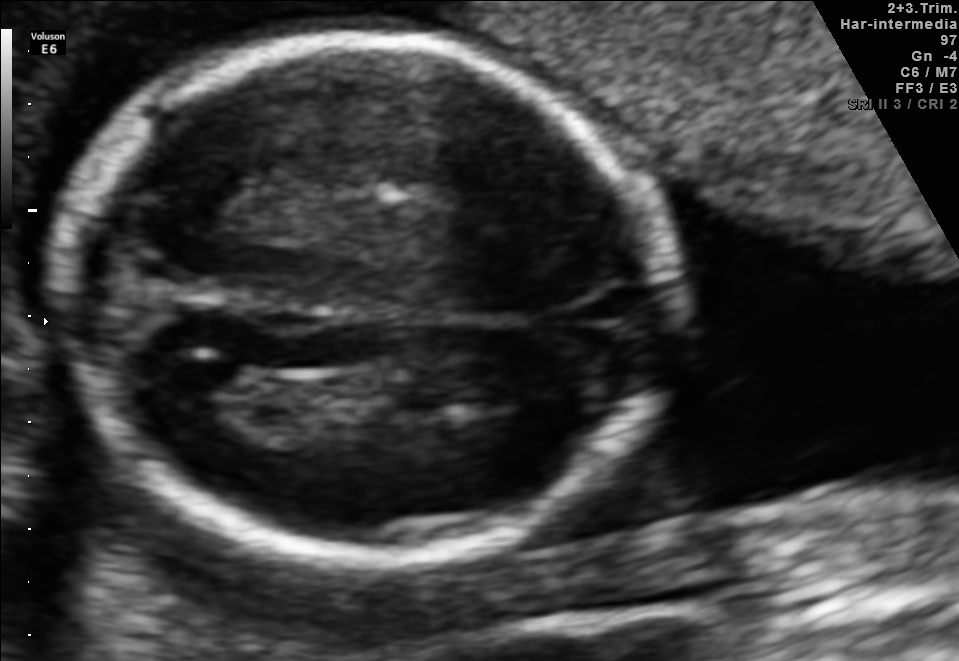
Classify this ultrasound image as one of these — fetal abdomen, fetal brain, fetal femur, fetal thorax, maternal cervix, or other. If it's fetal brain and one of the three standard brain planes (trans-thalamic, trans-cerebellum, trans-ventricular), name which.

Fetal brain (trans-thalamic plane)